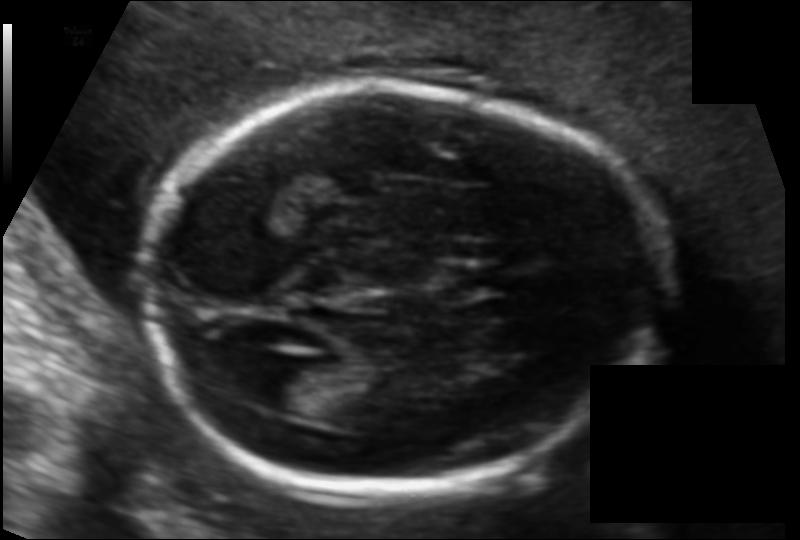
In this fetal head ultrasound, give the bounding box of the fetal head. Image width: 88.8 mm.

[143,83,660,494]